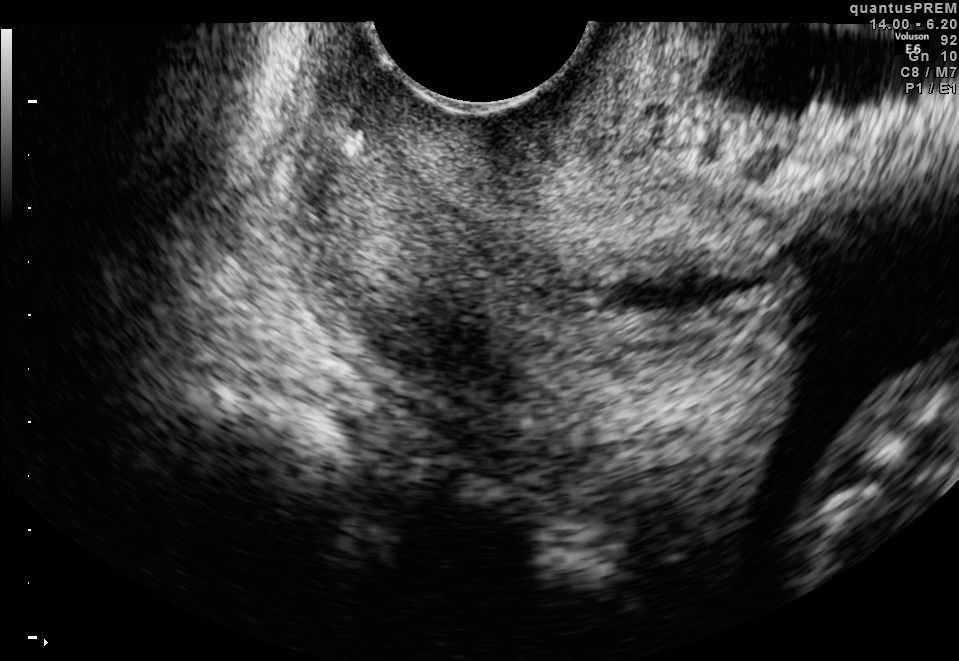
Identify the standard plane in this ultrasound image: fetal abdomen, fetal brain, fetal femur, fetal thorax, maternal cervix, or other. If it's fetal brain and one of the three standard brain planes (trans-thalamic, trans-cerebellum, trans-ventricular), name which.

Maternal cervix